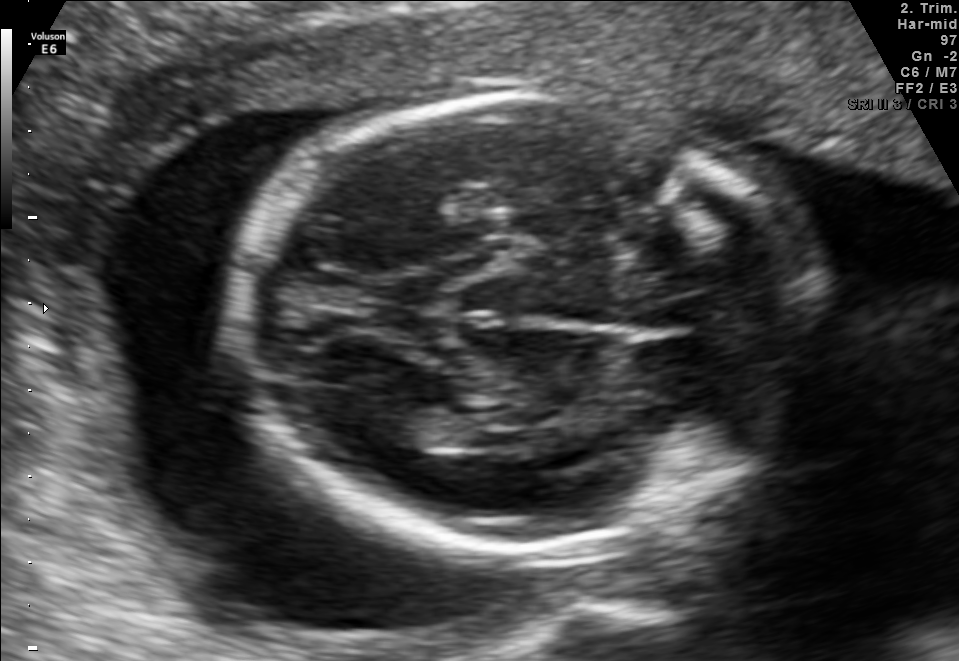
Fetal brain, trans-thalamic plane. Where is the fetal head?

Head bounding box: [225,96,832,547]